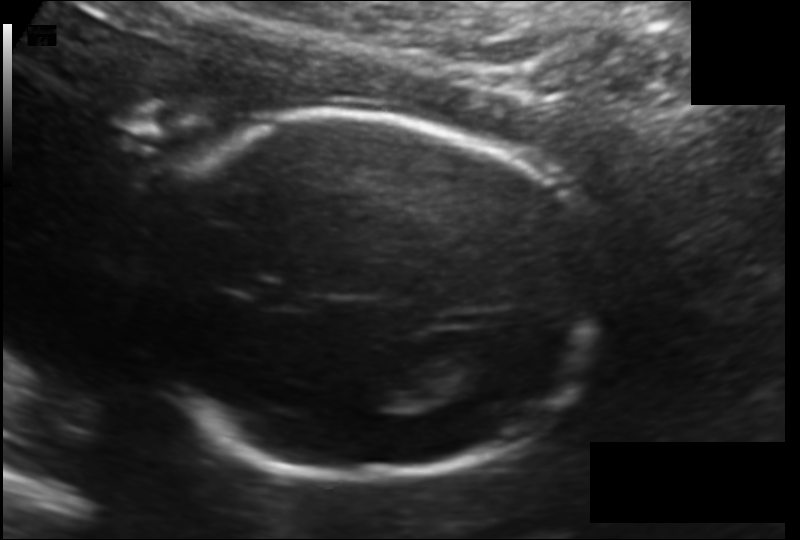
Estimate the fetal head circumference from this 2D ultrasound. Image width: 107.8 mm.

Head circumference: 181.5 mm.